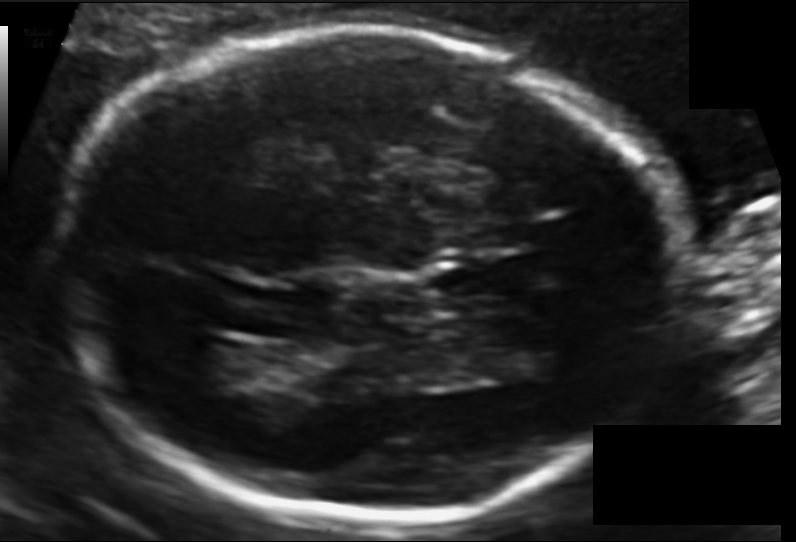
Fetal head ultrasound. Image width: 95.4 mm. Locate the cavum septum pellucidum.

CSP: [437,265,519,299]